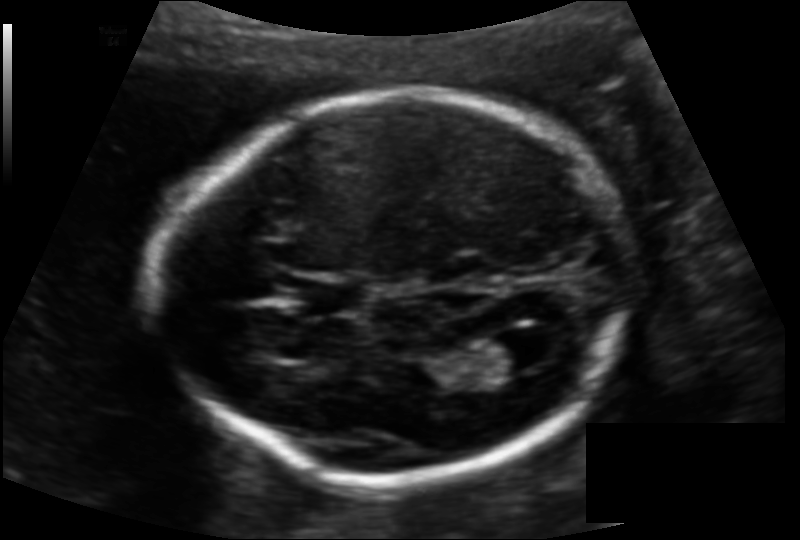
In this fetal head ultrasound, give the bounding box of the cavum septum pellucidum. Image width: 102.7 mm.

[303,278,367,314]